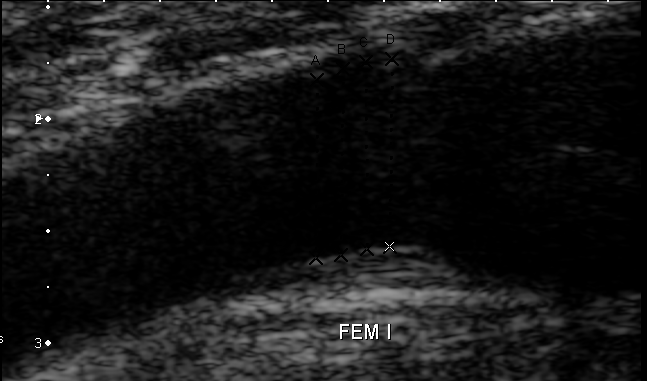
Which standard ultrasound plane is shown: fetal abdomen, fetal brain, fetal femur, fetal thorax, maternal cervix, or other? If it's fetal brain and one of the three standard brain planes (trans-thalamic, trans-cerebellum, trans-ventricular), name which.

Other